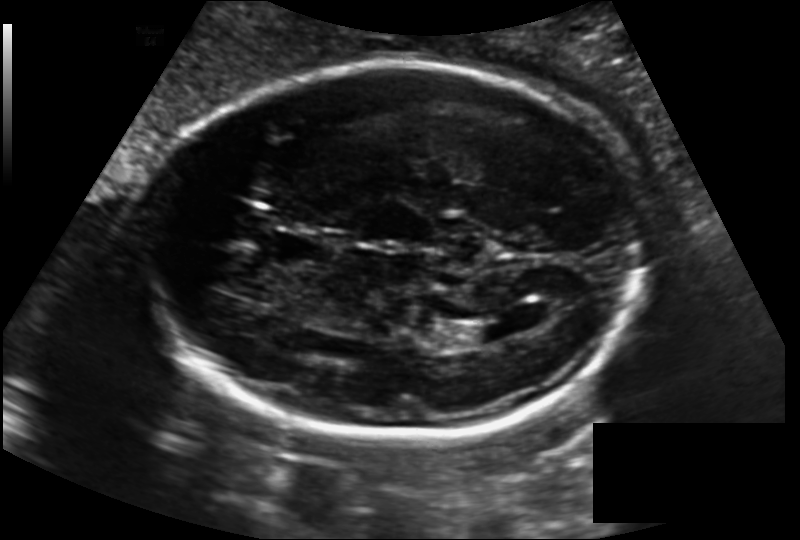
Fetal head ultrasound. Image width: 130.6 mm. Locate the fetal head.

Head: [144,63,641,443]